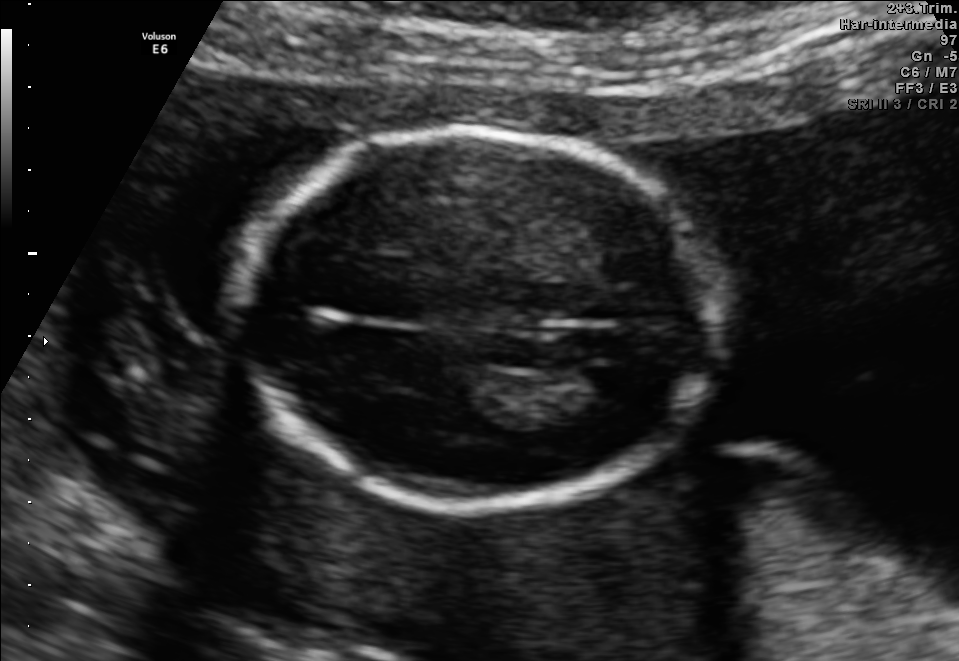
Fetal brain, trans-ventricular plane. Where is the lateral ventricle?

Lateral ventricle bounding box: [579,363,636,402]